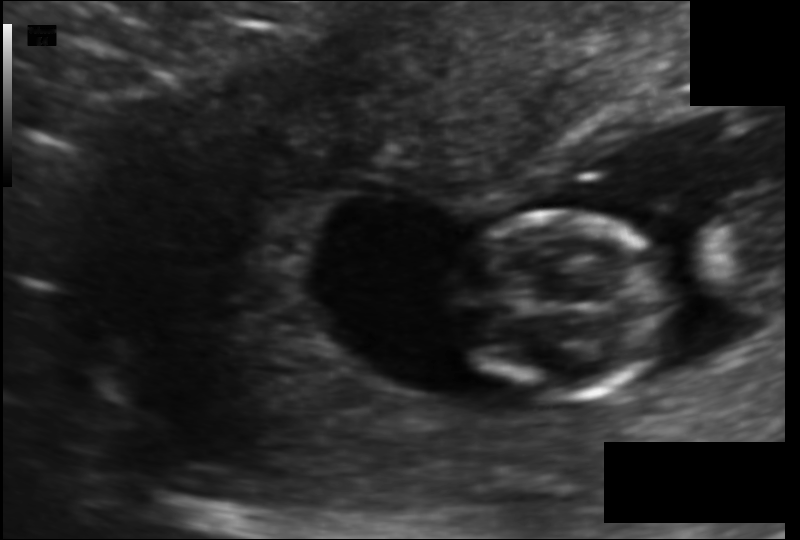
Estimate the fetal head circumference from this 2D ultrasound. Image width: 82.9 mm.

Head circumference: 70.0 mm.